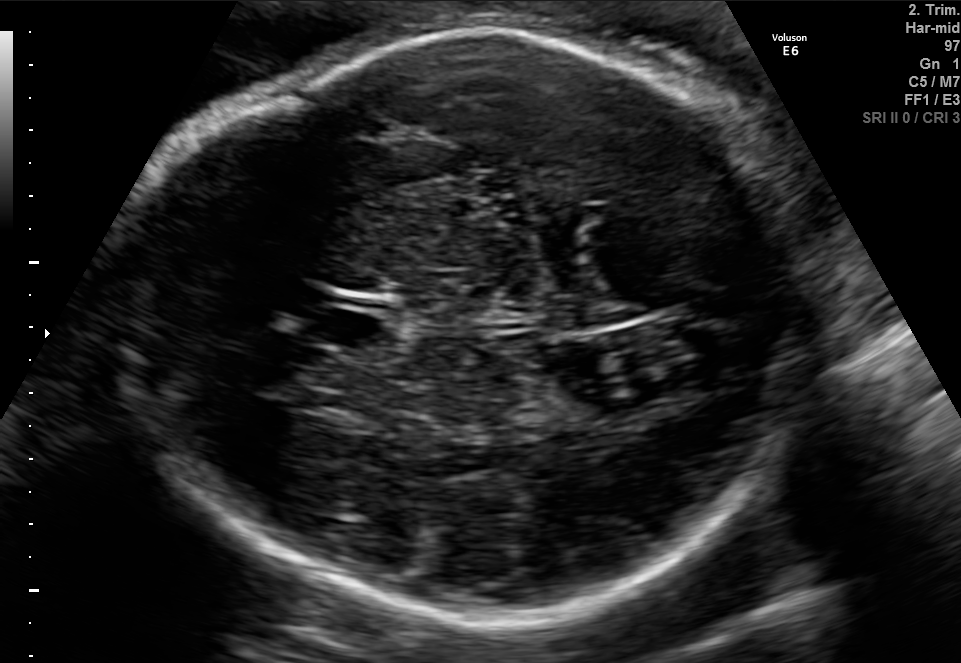
Fetal brain, trans-thalamic plane. Locate the fetal head and, if visible, the cavum septum pellucidum (CSP) and lateral ventricle (LV). Give bounding boxes as [x1,y1,x2,y2].

Head: [112,29,835,630]
CSP: [303,300,388,354]